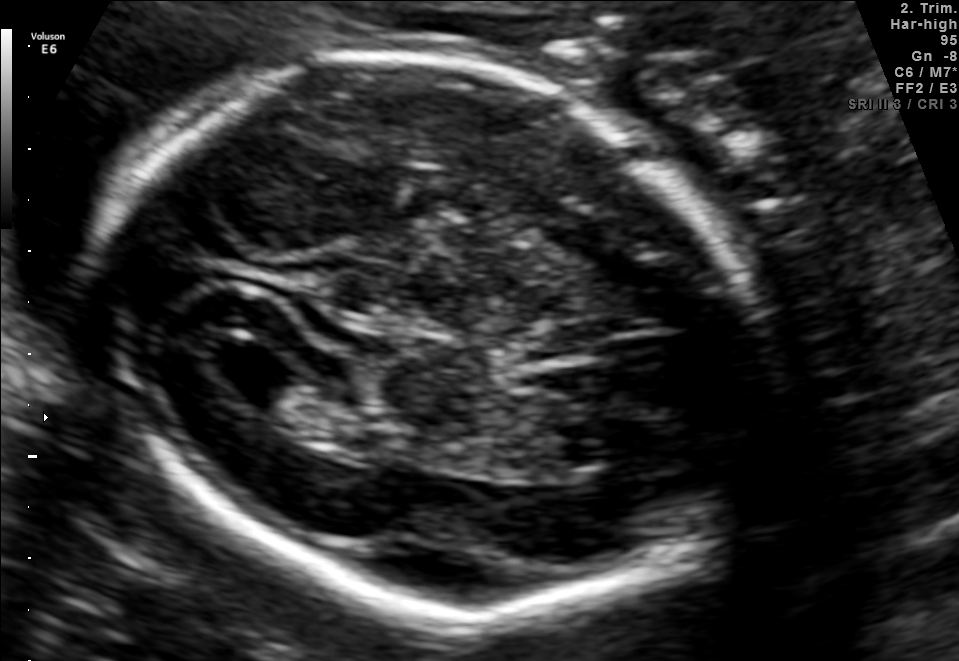
Fetal brain, trans-ventricular plane. Where is the fetal head?

Head bounding box: [71,37,788,634]